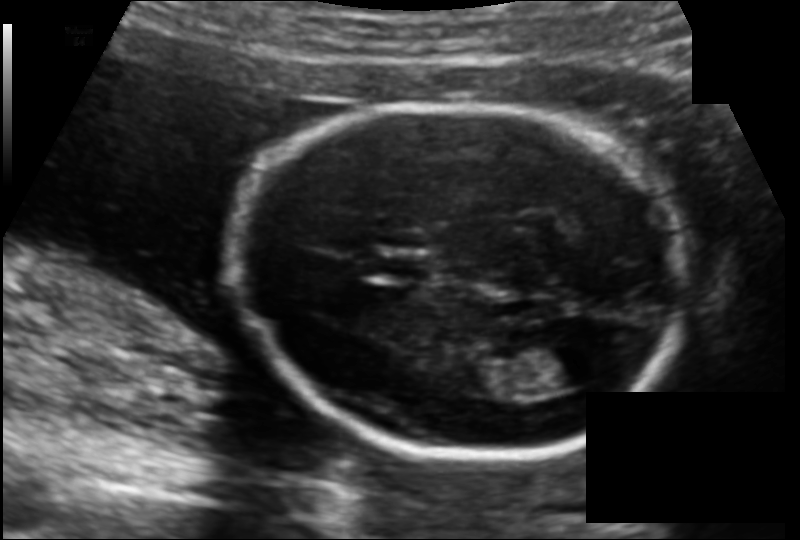
Fetal head ultrasound. Image width: 100.4 mm. Give [x1,y1,x2,y2] bounding boxes for each visible structure among: fetal head, CSP, LV.

Head: [236,103,684,455]
CSP: [378,253,433,280]
Lateral ventricle: [539,339,606,393]